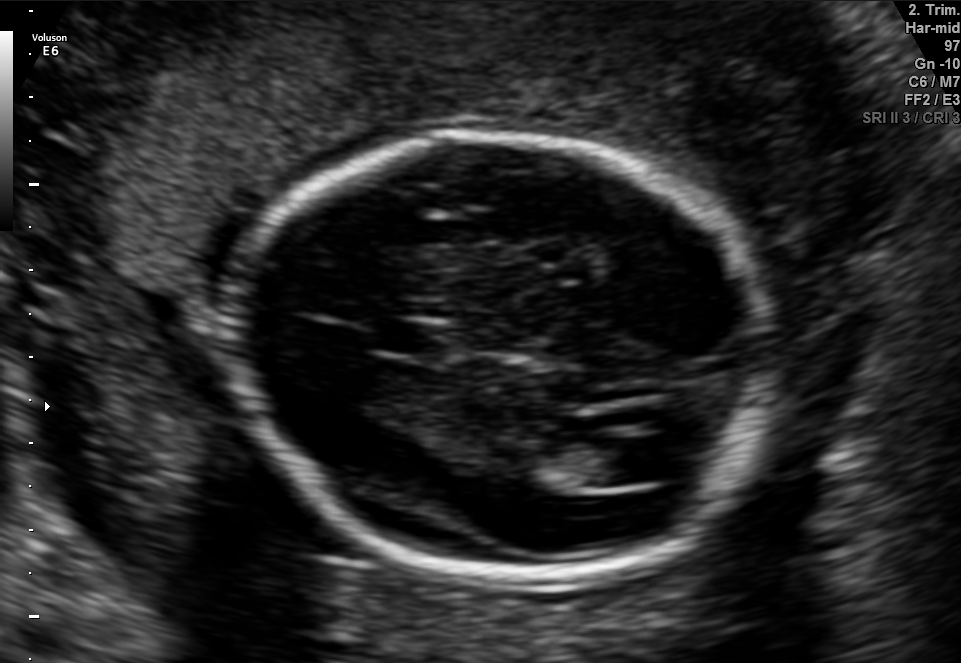
Fetal brain, trans-ventricular plane. Give [x1,y1,x2,y2] bounding boxes for each visible structure among: fetal head, CSP, LV.

Head: [228,124,777,593]
CSP: [374,320,431,355]
Lateral ventricle: [599,432,679,489]